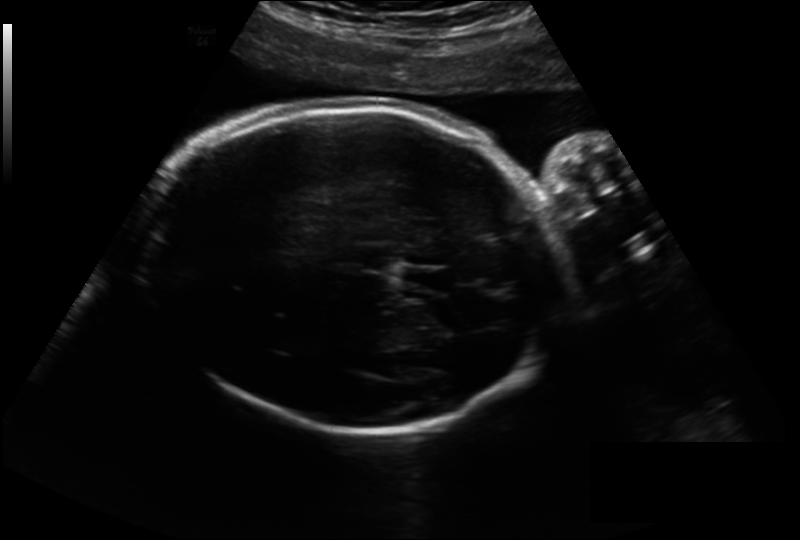
From this fetal ultrasound, estimate the head circumference (image width 194.6 mm).

Head circumference: 296.8 mm.